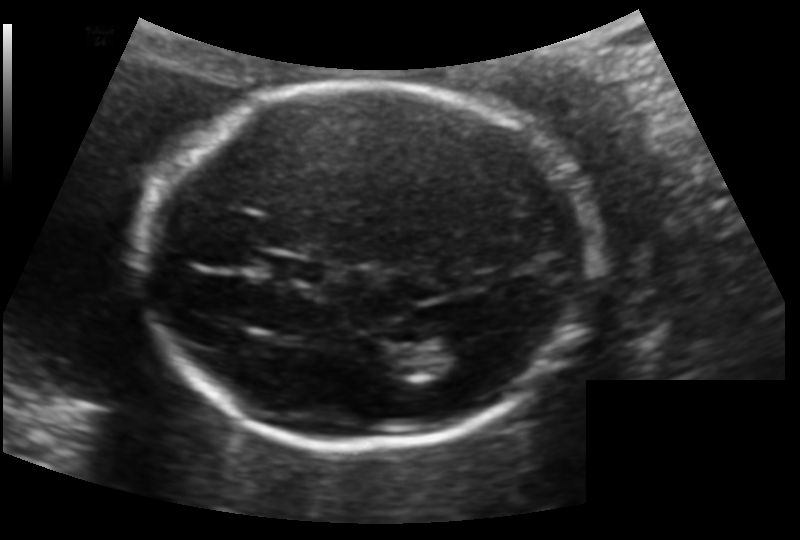
Fetal head ultrasound. Image width: 106.4 mm. Where is the cavum septum pellucidum?

CSP bounding box: [263,251,328,290]